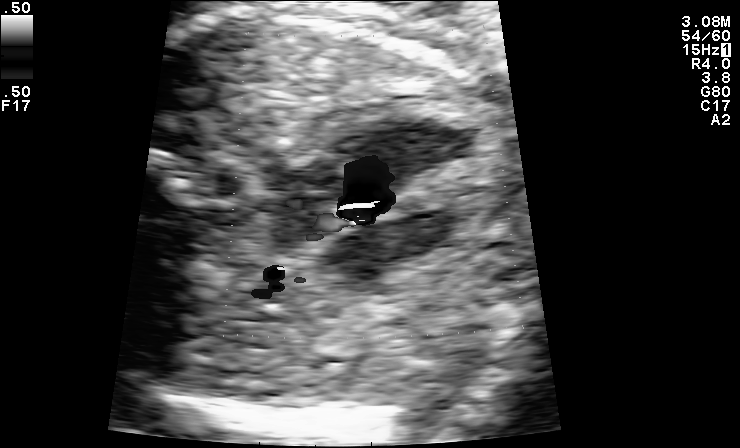
This is a 2D ultrasound frame. Does it show fetal abdomen, fetal brain, fetal femur, fetal thorax, maternal cervix, or other? If it's fetal brain and one of the three standard brain planes (trans-thalamic, trans-cerebellum, trans-ventricular), name which.

Other